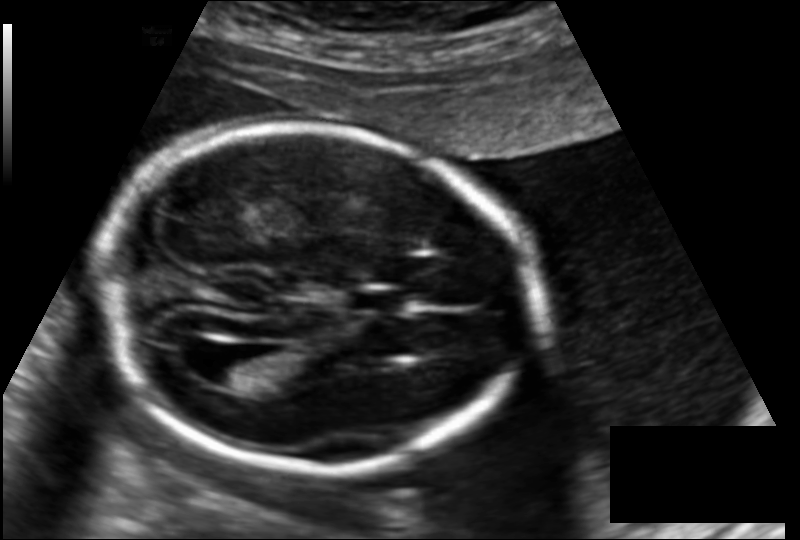
In this fetal head ultrasound, give the bounding box of the lateral ventricle. Image width: 115.9 mm.

[199,342,264,394]